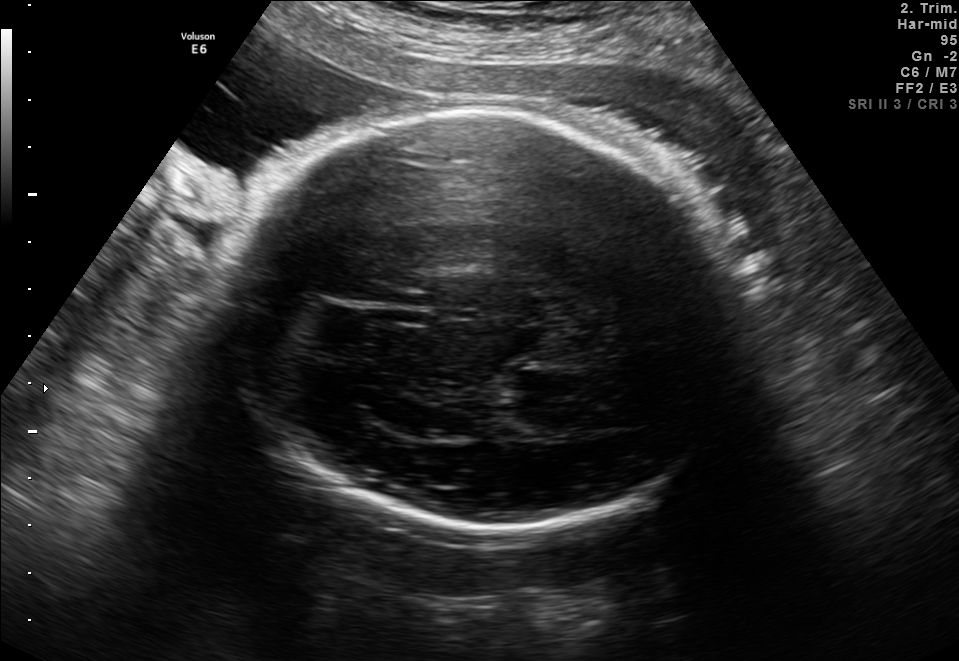
Fetal brain, trans-thalamic plane. Where is the lateral ventricle?

Lateral ventricle bounding box: [506,391,595,434]